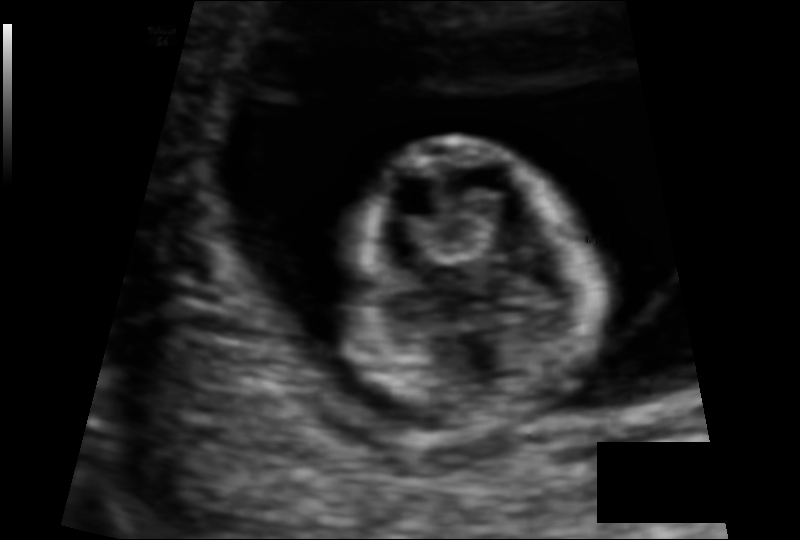
Estimate the fetal head circumference from this 2D ultrasound.

Head circumference: 72.1 mm (image width 70.2 mm).